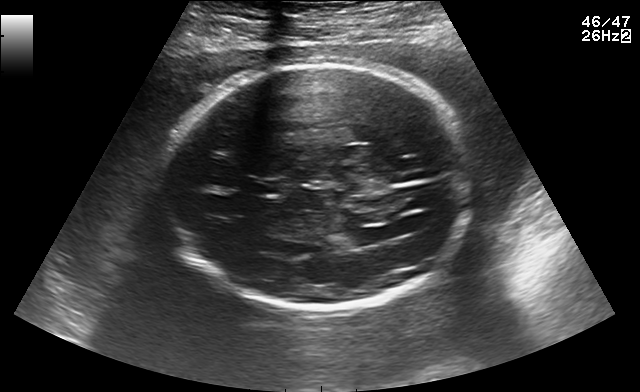
Fetal brain, trans-ventricular plane. Where is the lateral ventricle?

Lateral ventricle bounding box: [341,227,380,250]